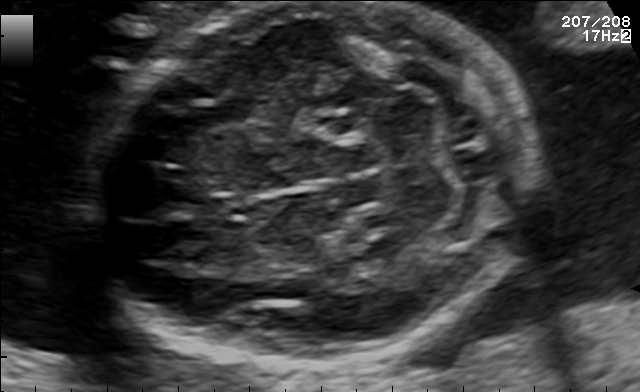
Fetal brain, trans-cerebellum plane. Give [x1,y1,x2,y2] bounding boxes for each visible structure among: fetal head, CSP, LV.

Head: [94,2,523,364]